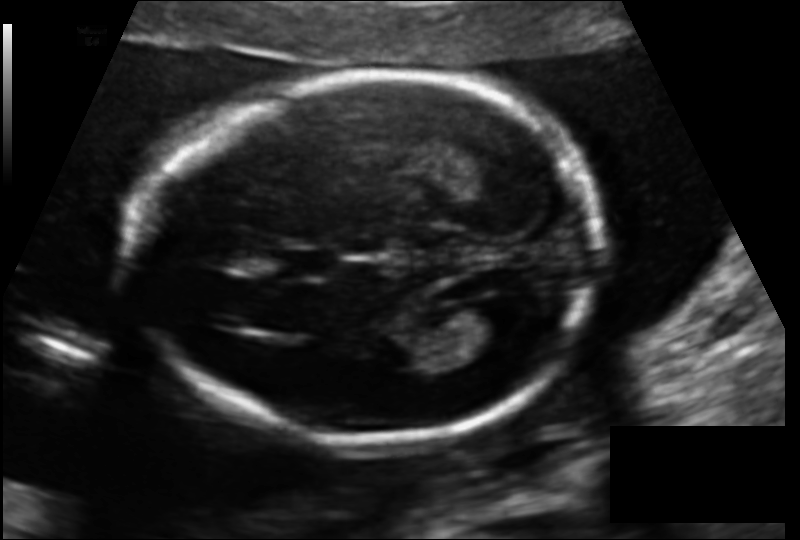
Estimate the fetal head circumference from this 2D ultrasound. Image width: 100.2 mm.

Head circumference: 171.6 mm.